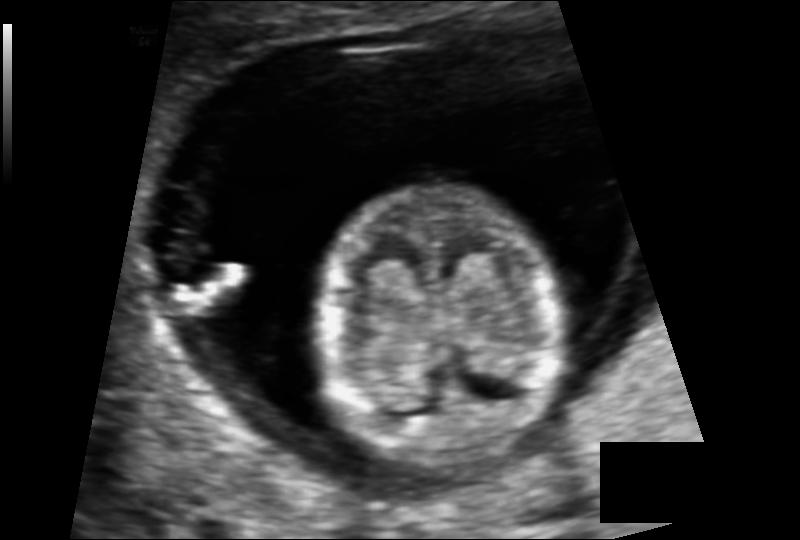
In this fetal head ultrasound, give bounding boxes for the head outline, cavum septum pellucidum (CSP), and lateral ventricle (LV), where visible. Image width: 71.8 mm.

Head: [315,185,560,470]